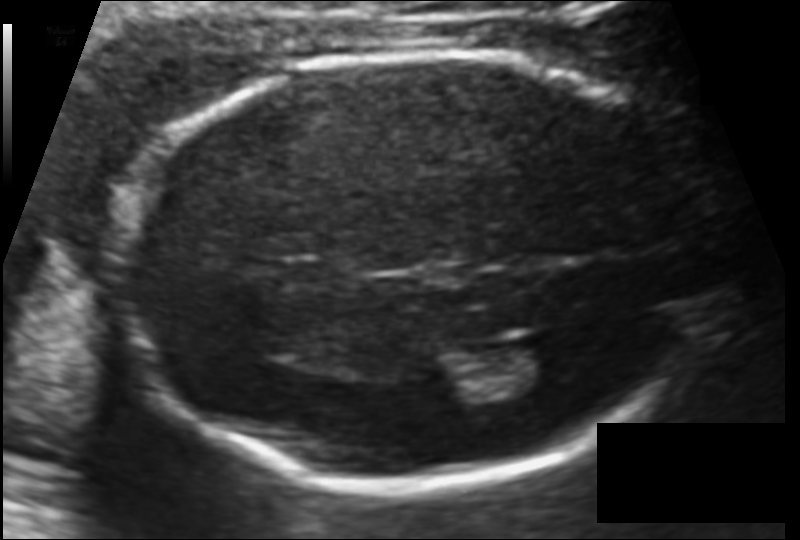
Fetal head ultrasound. Image width: 91.0 mm. Locate the lateral ventricle.

Lateral ventricle: [492,334,577,401]